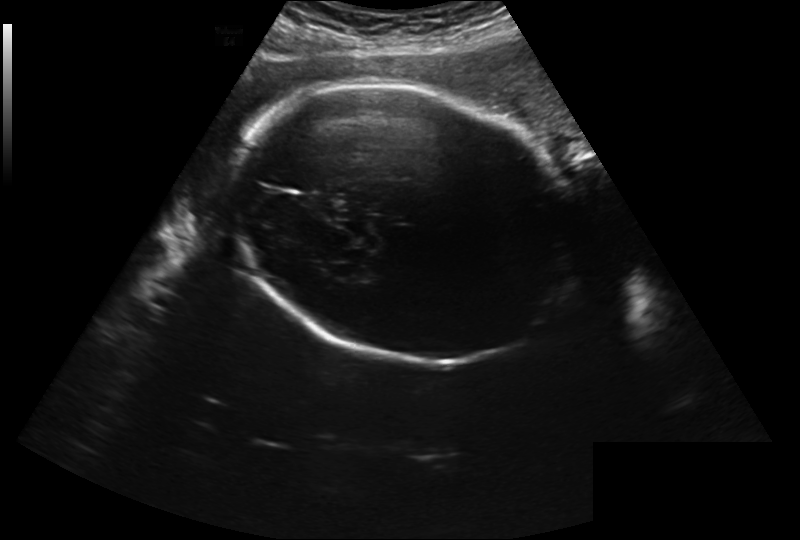
From this fetal ultrasound, estimate the head circumference (image width 223.8 mm).

Head circumference: 279.4 mm.